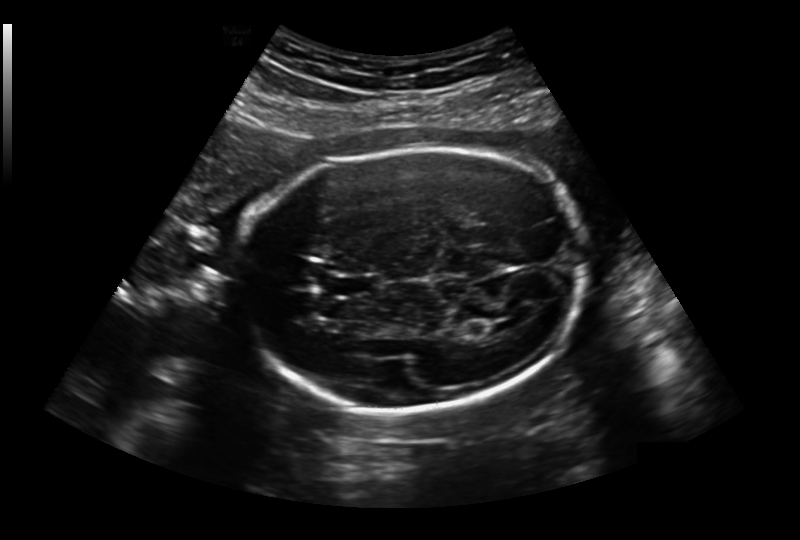
Fetal head ultrasound. Image width: 188.7 mm. Where is the fetal head?

Head bounding box: [239,150,586,410]